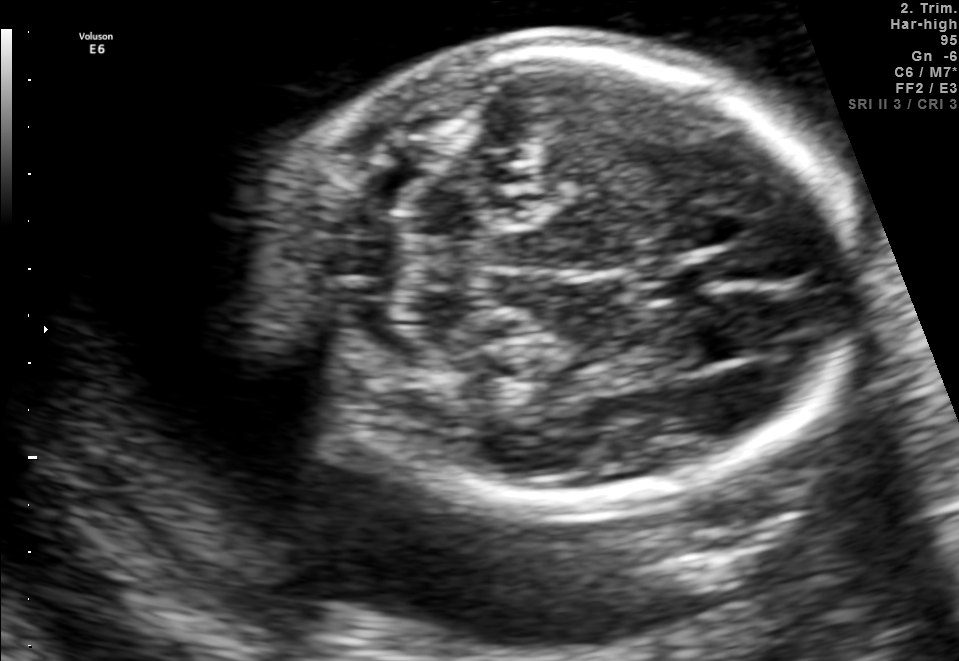
Fetal brain, trans-cerebellum plane. Where is the fetal head?

Head bounding box: [253,43,862,498]